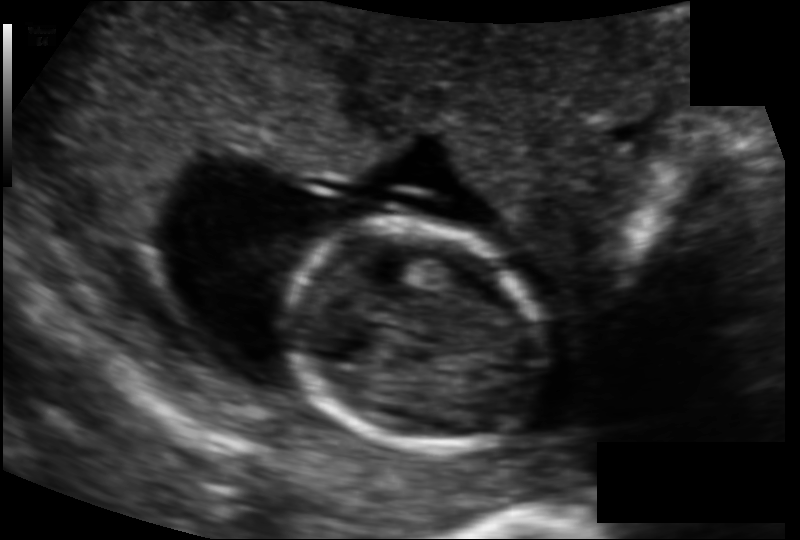
Fetal head ultrasound. Image width: 91.0 mm. Give [x1,y1,x2,y2] bounding boxes for each visible structure among: fetal head, CSP, LV.

Head: [288,221,547,449]